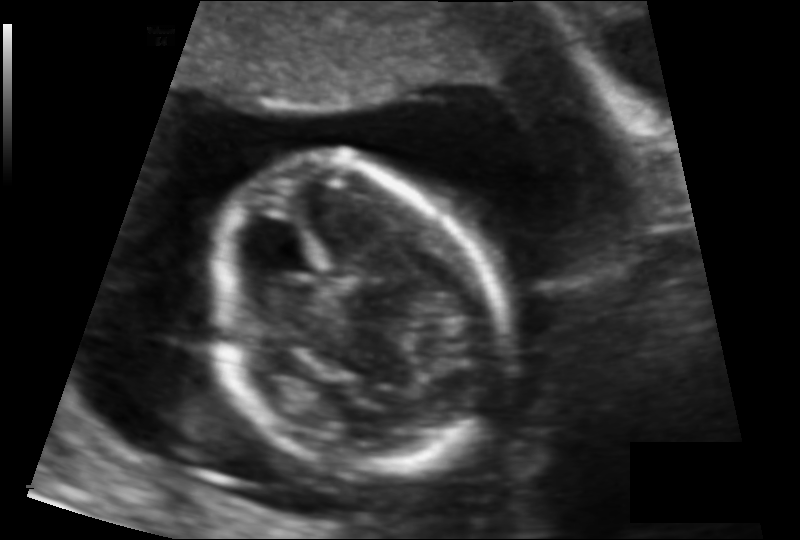
Estimate the fetal head circumference from this 2D ultrasound. Image width: 82.6 mm.

Head circumference: 100.1 mm.